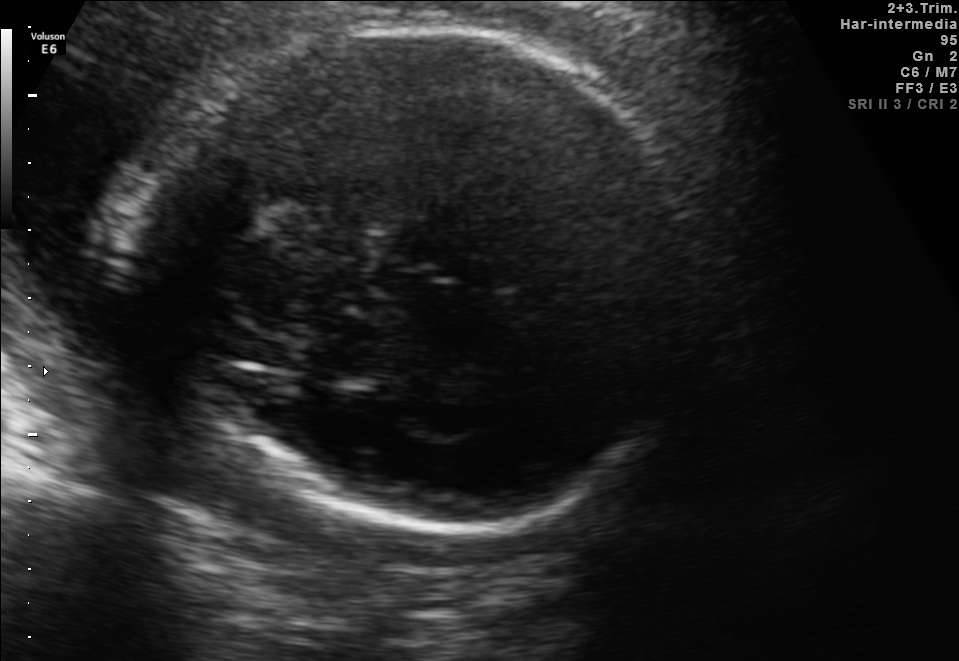
Which standard ultrasound plane is shown: fetal abdomen, fetal brain, fetal femur, fetal thorax, maternal cervix, or other? If it's fetal brain and one of the three standard brain planes (trans-thalamic, trans-cerebellum, trans-ventricular), name which.

Fetal brain (trans-thalamic plane)